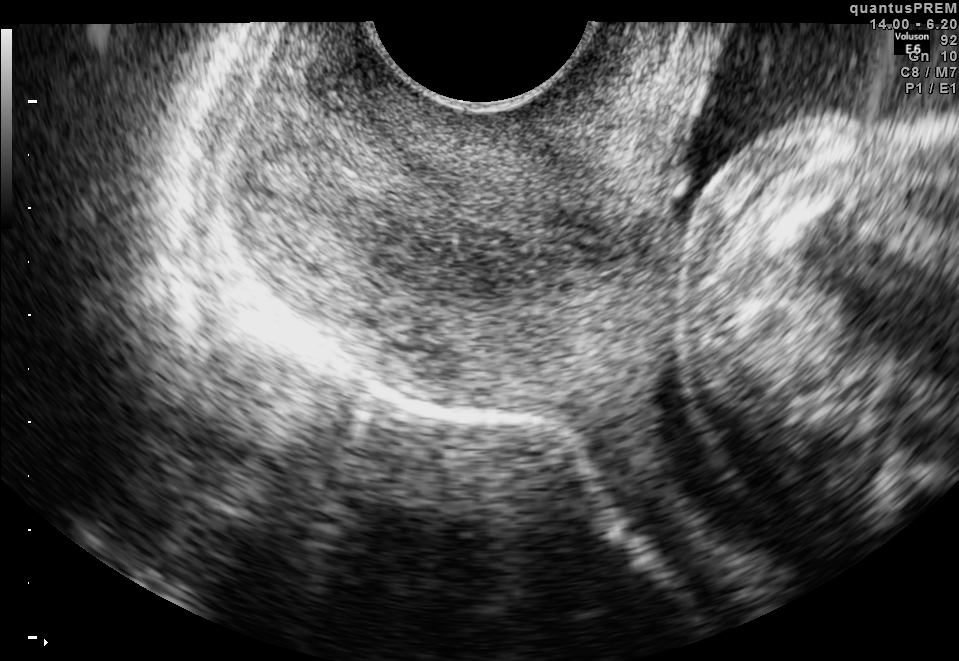
Classify this ultrasound image as one of these — fetal abdomen, fetal brain, fetal femur, fetal thorax, maternal cervix, or other. If it's fetal brain and one of the three standard brain planes (trans-thalamic, trans-cerebellum, trans-ventricular), name which.

Maternal cervix